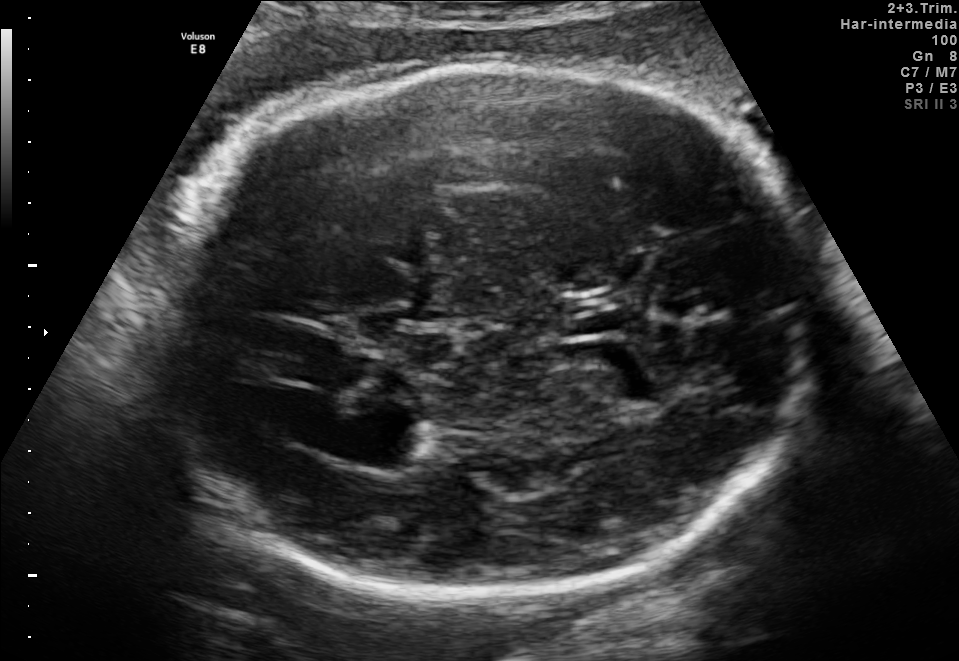
In this fetal brain, trans-thalamic plane, give the bounding box of the fetal head.

[144,64,815,595]